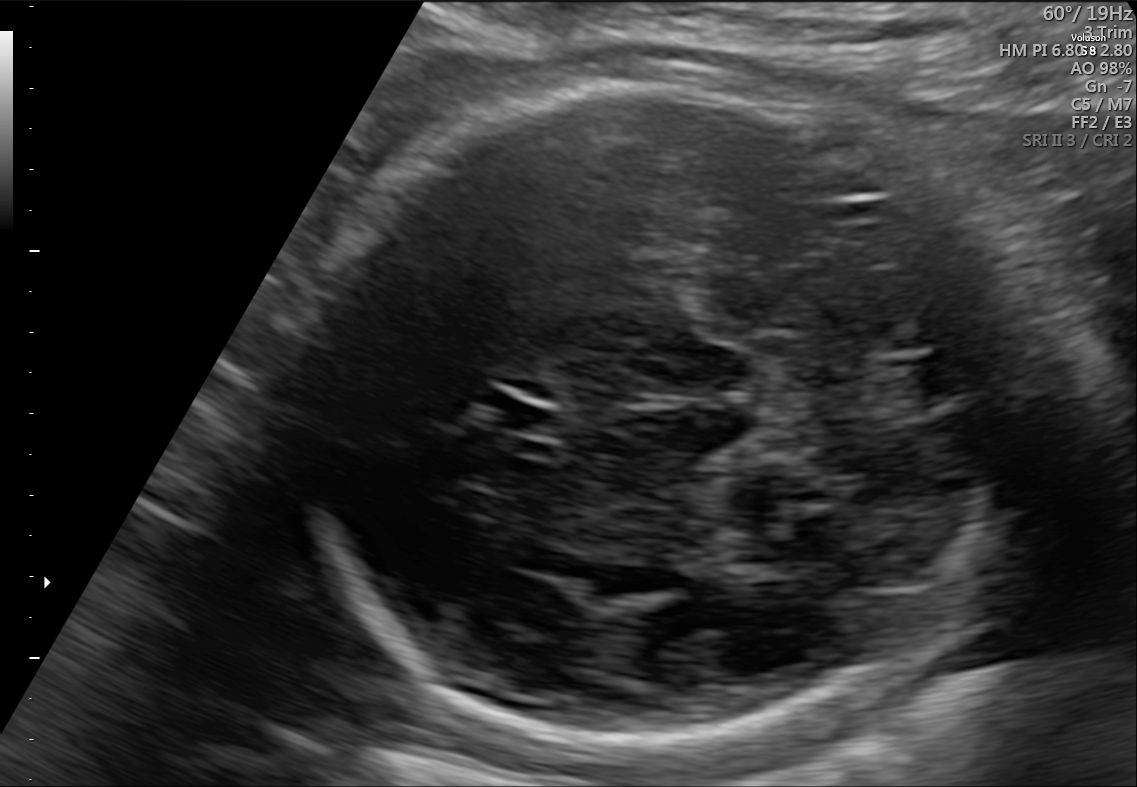
Fetal brain, trans-cerebellum plane. Locate the cavum septum pellucidum.

CSP: [478,385,562,445]